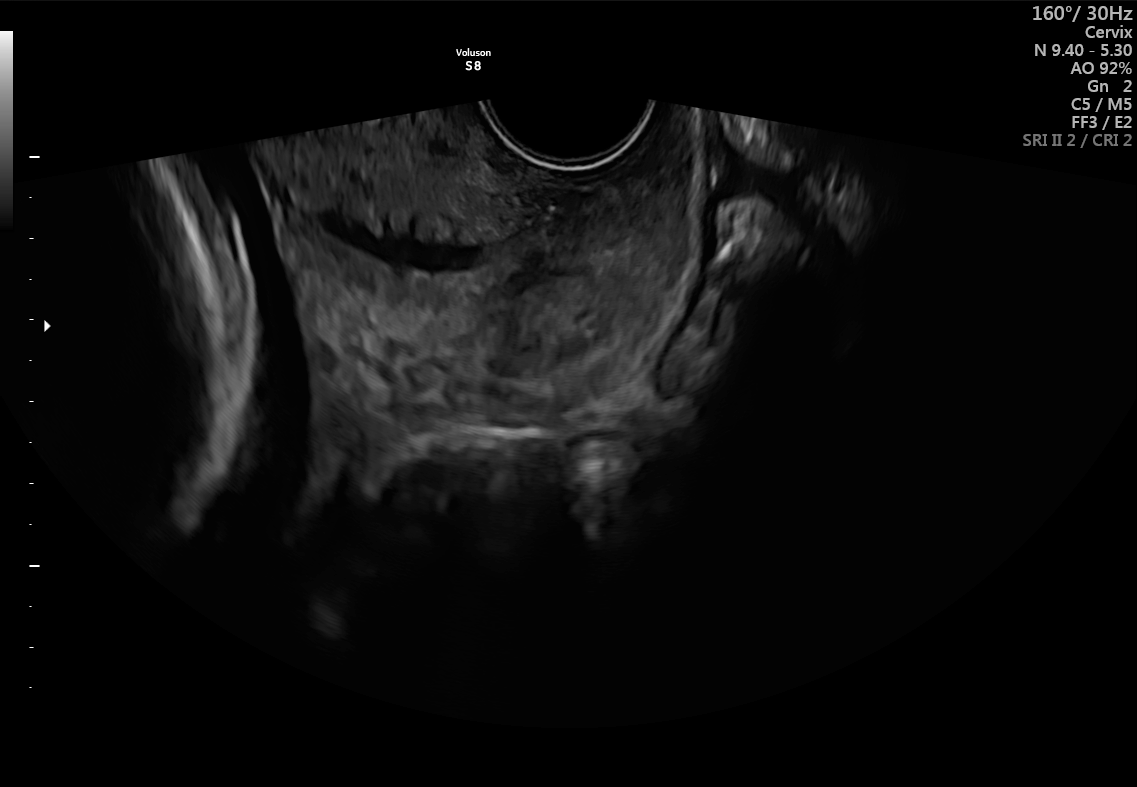
Classify this ultrasound image as one of these — fetal abdomen, fetal brain, fetal femur, fetal thorax, maternal cervix, or other. If it's fetal brain and one of the three standard brain planes (trans-thalamic, trans-cerebellum, trans-ventricular), name which.

Maternal cervix